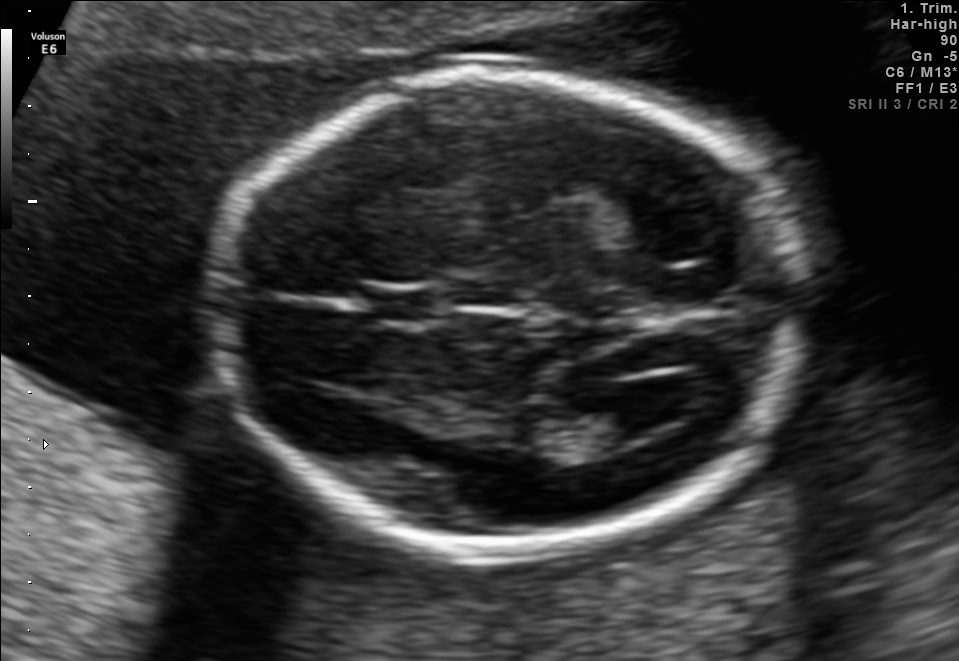
Fetal brain, trans-ventricular plane. Locate the fetal head and, if visible, the cavum septum pellucidum (CSP) and lateral ventricle (LV). Give bounding boxes as [x1,y1,x2,y2].

Head: [197,57,828,566]
CSP: [369,291,434,321]
Lateral ventricle: [598,371,692,440]